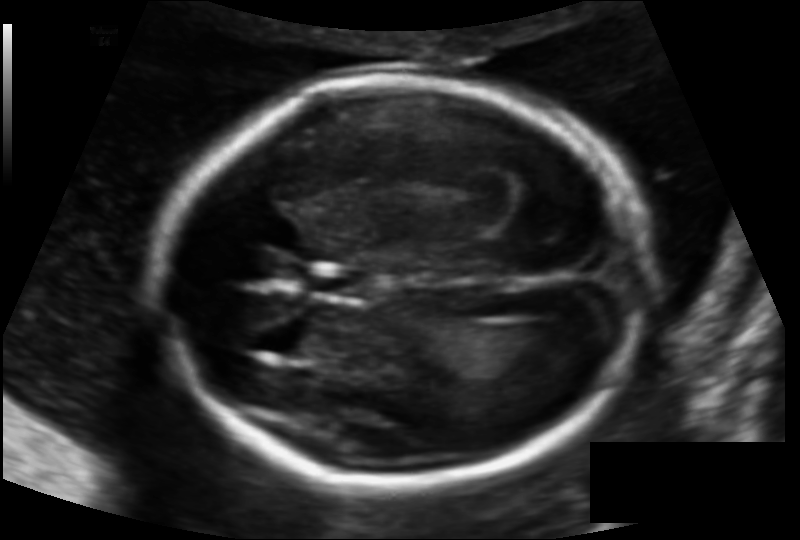
Fetal head ultrasound. Image width: 97.8 mm. Give [x1,y1,x2,y2] bounding boxes for each visible structure among: fetal head, CSP, LV.

Head: [155,83,645,484]
CSP: [306,263,370,302]